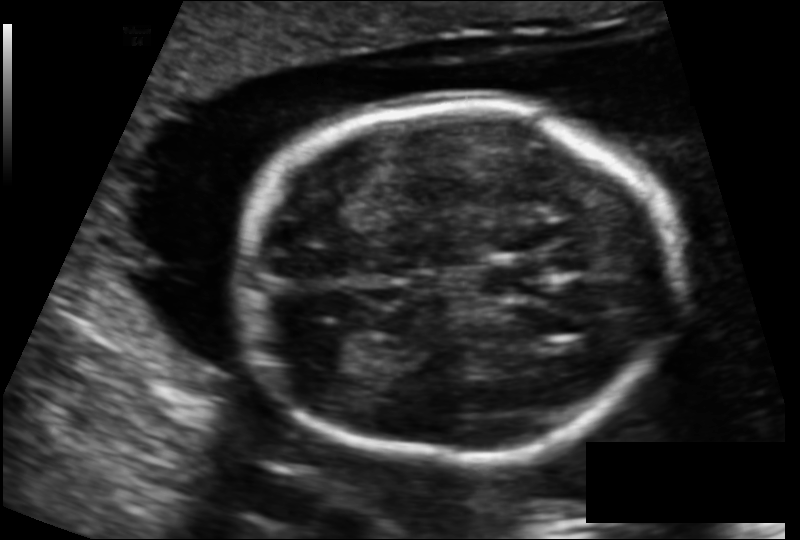
Measure the fetal head circumference shown in this ultrasound image. Image width: 104.4 mm.

Head circumference: 166.7 mm.